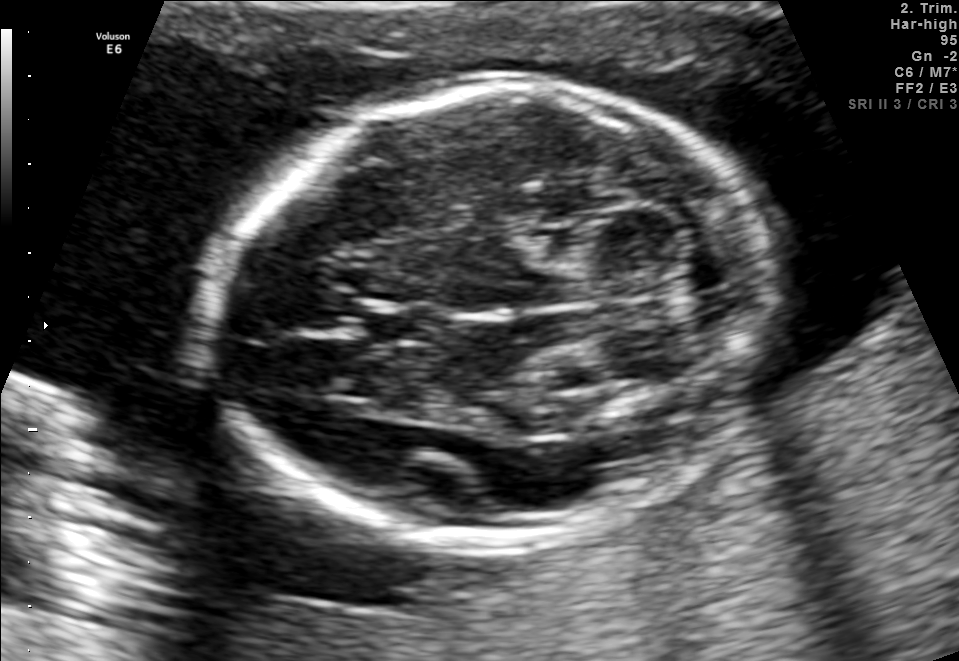
Fetal brain, trans-cerebellum plane. Give [x1,y1,x2,y2] bounding boxes for each visible structure among: fetal head, CSP, LV.

Head: [205,87,764,540]
CSP: [356,303,437,345]